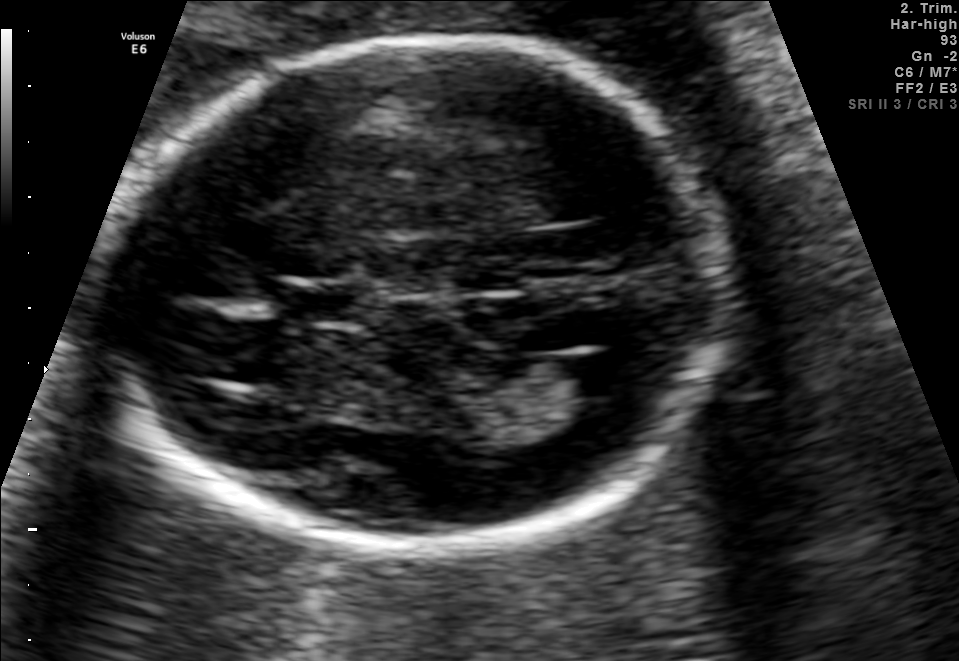
In this fetal brain, trans-ventricular plane, give the bounding box of the fetal head.

[100,31,747,562]